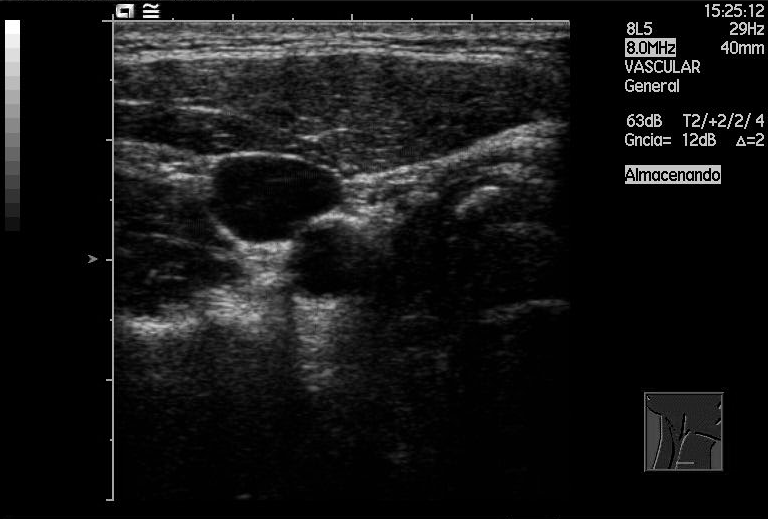
Which standard ultrasound plane is shown: fetal abdomen, fetal brain, fetal femur, fetal thorax, maternal cervix, or other? If it's fetal brain and one of the three standard brain planes (trans-thalamic, trans-cerebellum, trans-ventricular), name which.

Other